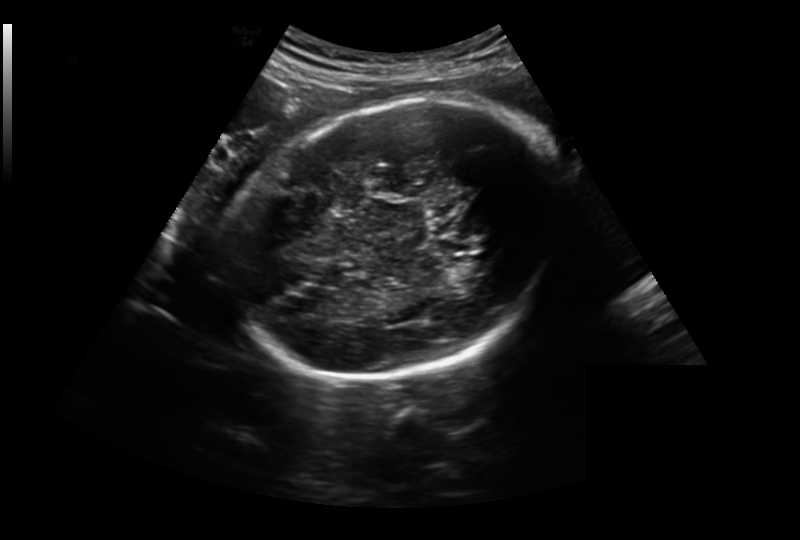
Fetal head ultrasound. Image width: 206.9 mm. Where is the fetal head?

Head bounding box: [234,100,564,377]